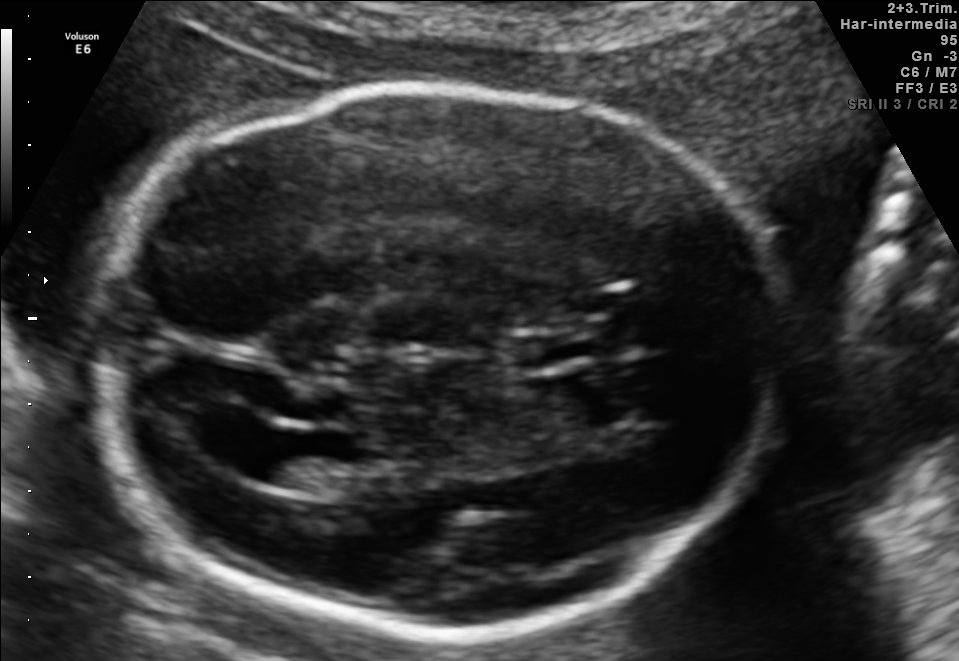
Fetal brain, trans-ventricular plane. Locate the cavum septum pellucidum.

CSP: [499,323,626,375]